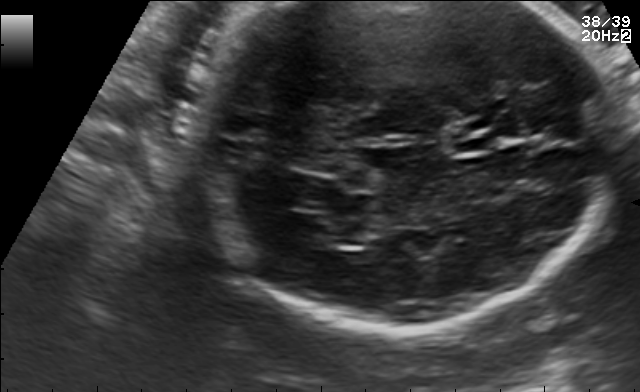
Which standard ultrasound plane is shown: fetal abdomen, fetal brain, fetal femur, fetal thorax, maternal cervix, or other? If it's fetal brain and one of the three standard brain planes (trans-thalamic, trans-cerebellum, trans-ventricular), name which.

Fetal brain (trans-cerebellum plane)